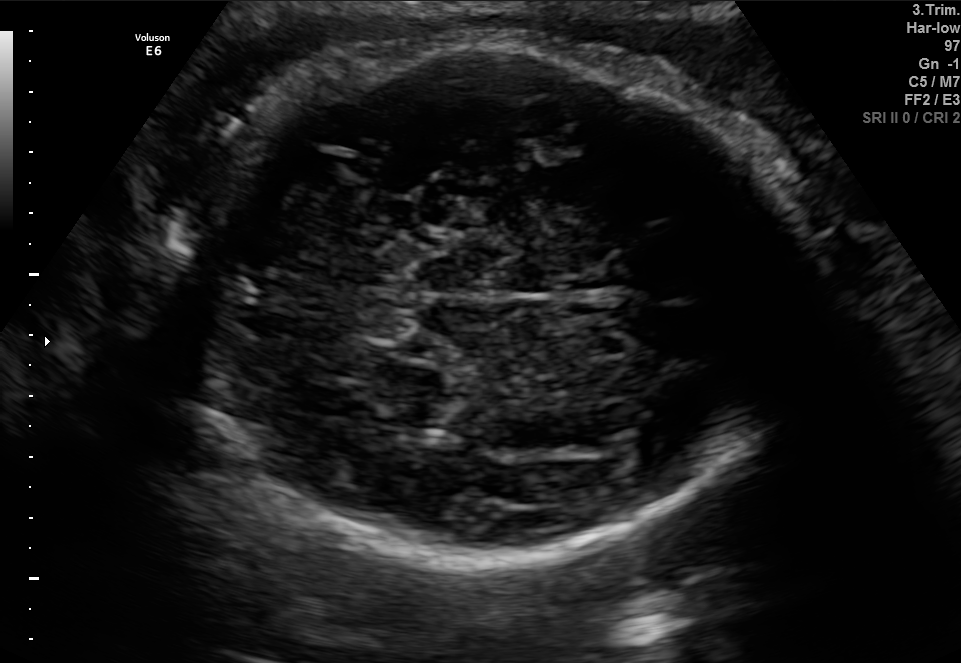
Fetal brain, trans-cerebellum plane. Locate the fetal head.

Head: [161,40,790,561]